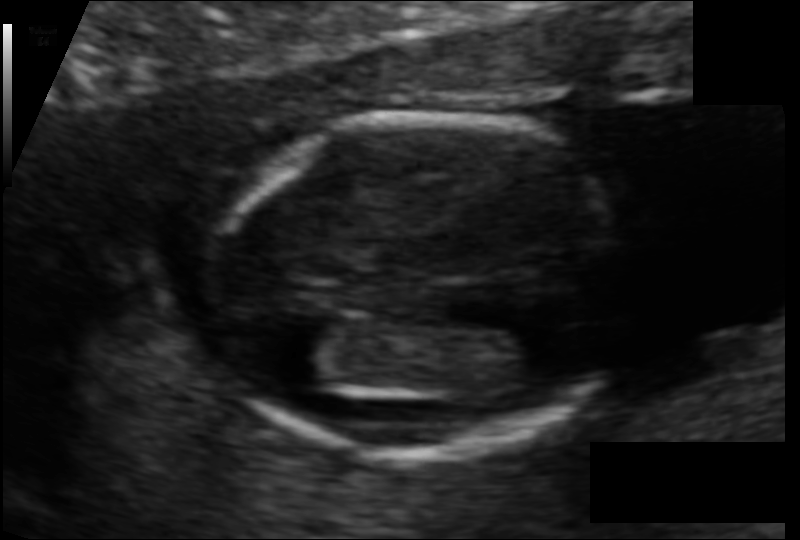
From this fetal ultrasound, estimate the head circumference (image width 65.5 mm).

Head circumference: 101.1 mm.